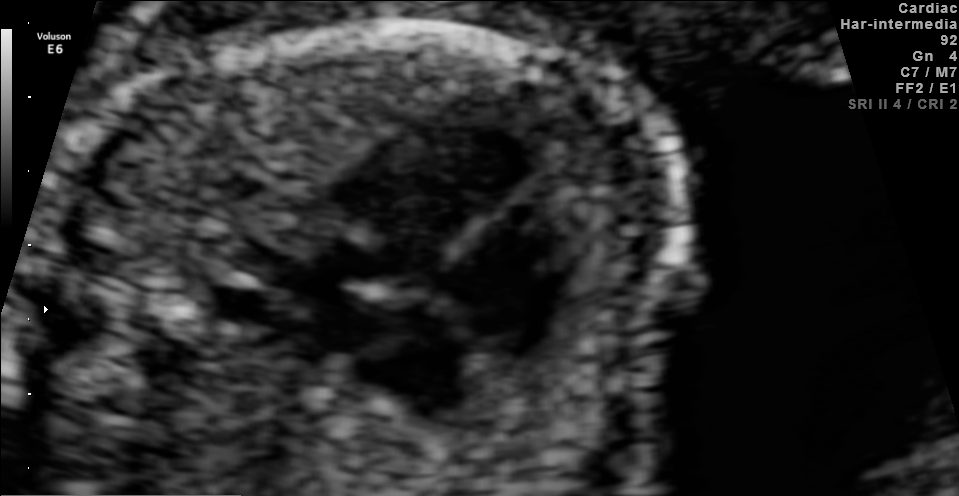
Classify this ultrasound image as one of these — fetal abdomen, fetal brain, fetal femur, fetal thorax, maternal cervix, or other. If it's fetal brain and one of the three standard brain planes (trans-thalamic, trans-cerebellum, trans-ventricular), name which.

Fetal thorax